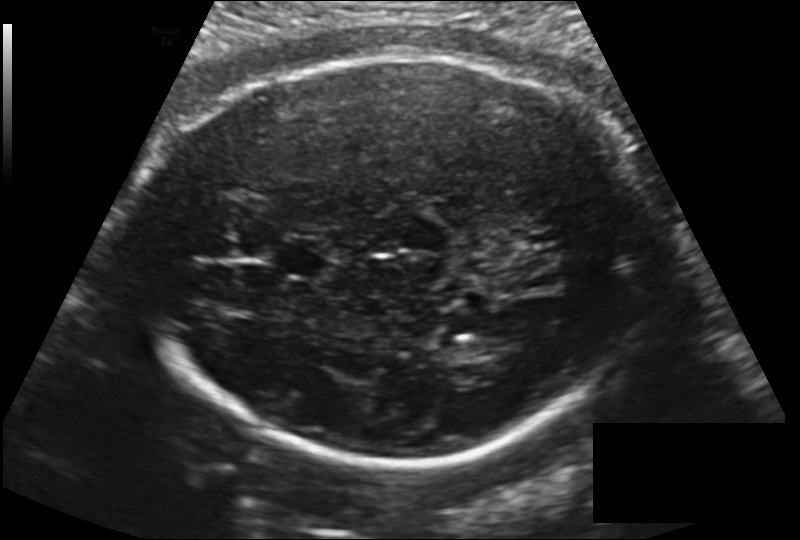
In this fetal head ultrasound, give the bounding box of the fetal head. Image width: 144.8 mm.

[134,58,657,464]